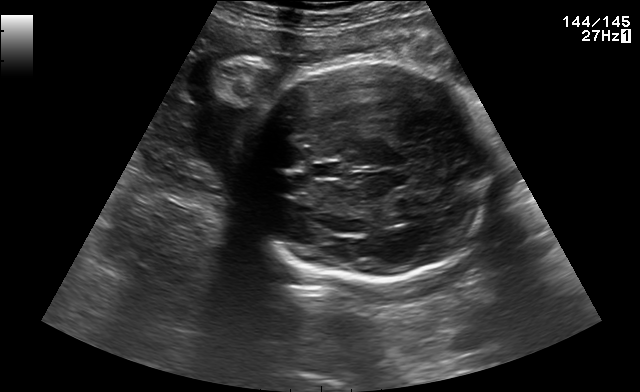
Fetal brain, trans-thalamic plane. Locate the fetal head.

Head: [238,64,500,279]